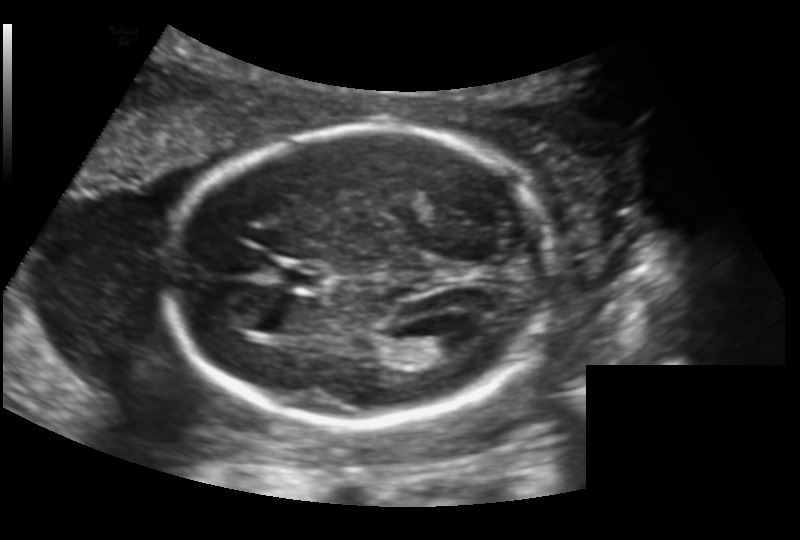
Fetal head ultrasound. Image width: 125.0 mm. Locate the lateral ventricle.

Lateral ventricle: [414,323,472,366]